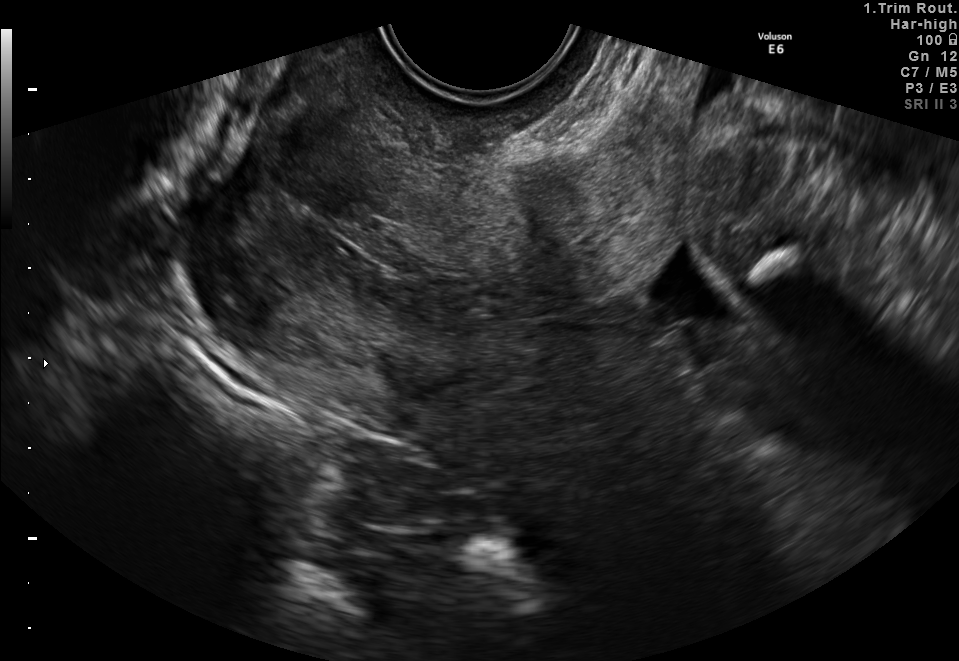
Identify the standard plane in this ultrasound image: fetal abdomen, fetal brain, fetal femur, fetal thorax, maternal cervix, or other. If it's fetal brain and one of the three standard brain planes (trans-thalamic, trans-cerebellum, trans-ventricular), name which.

Maternal cervix